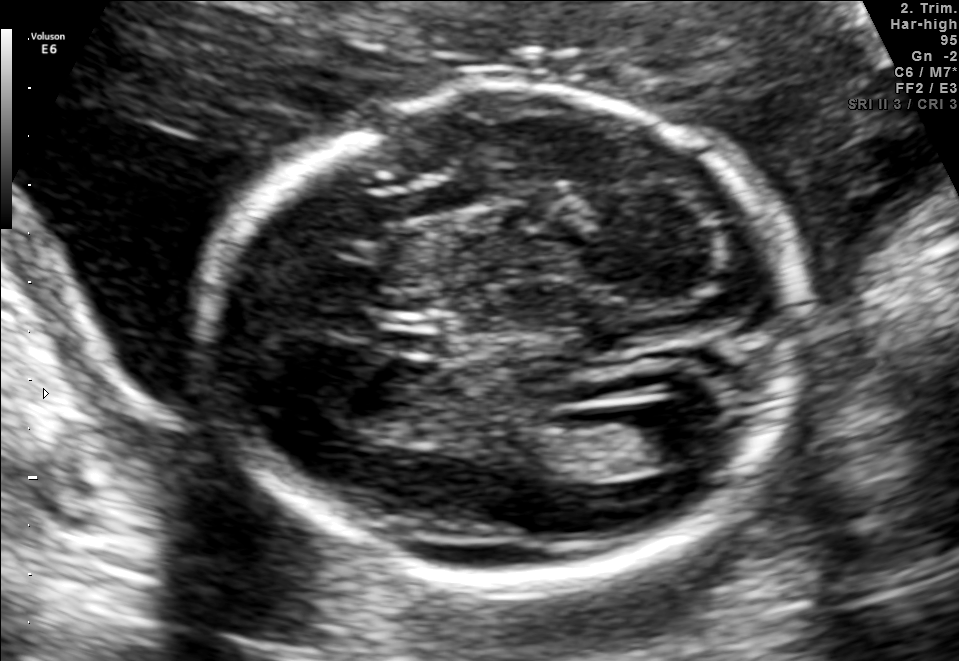
In this fetal brain, trans-ventricular plane, give the bounding box of the lateral ventricle.

[611,401,715,475]